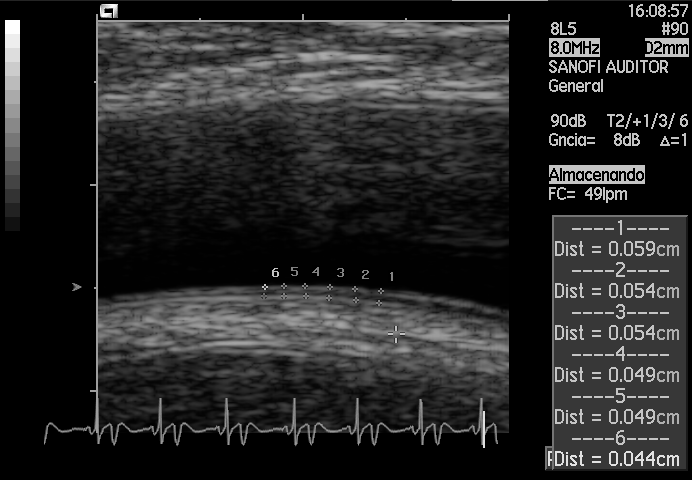
This is a 2D ultrasound frame. Does it show fetal abdomen, fetal brain, fetal femur, fetal thorax, maternal cervix, or other? If it's fetal brain and one of the three standard brain planes (trans-thalamic, trans-cerebellum, trans-ventricular), name which.

Other